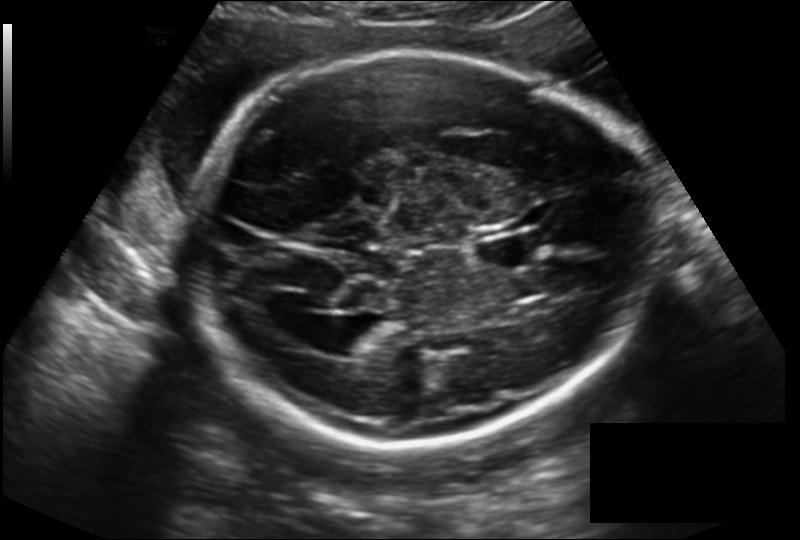
Fetal head ultrasound. Image width: 155.0 mm. Where is the cavum septum pellucidum?

CSP bounding box: [473,225,546,277]